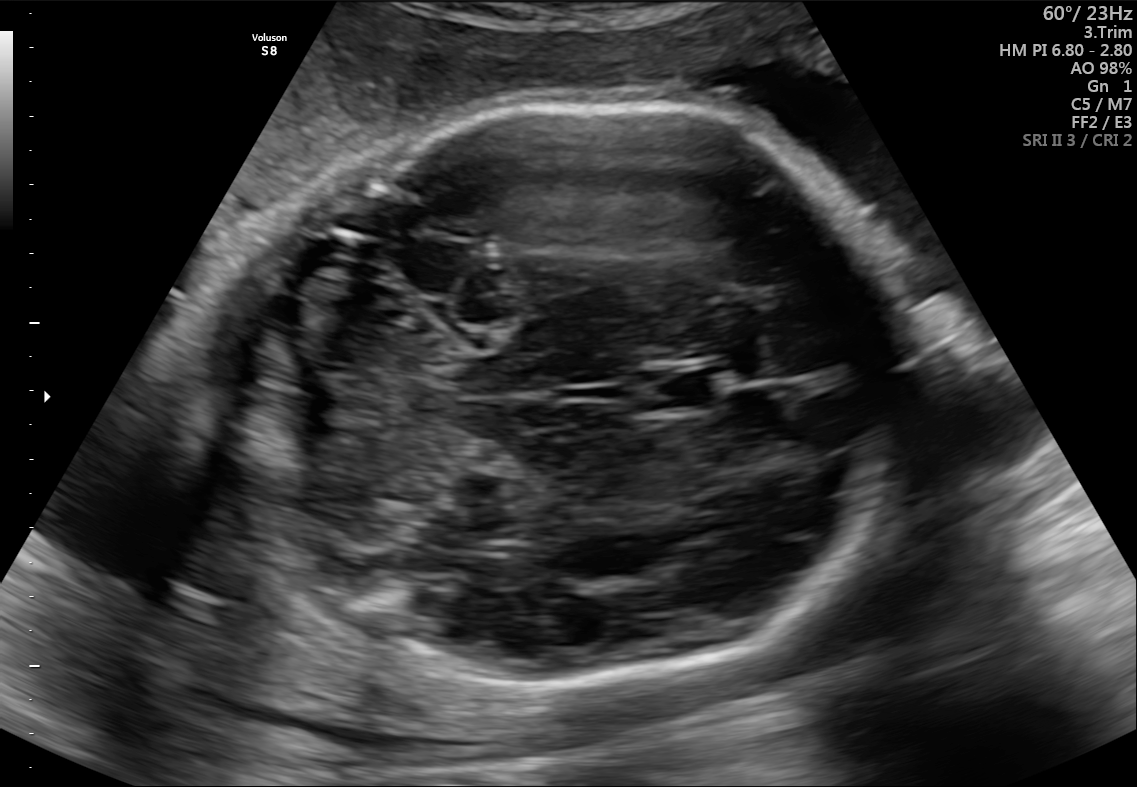
Fetal brain, trans-cerebellum plane. Locate the cavum septum pellucidum.

CSP: [634,361,725,419]